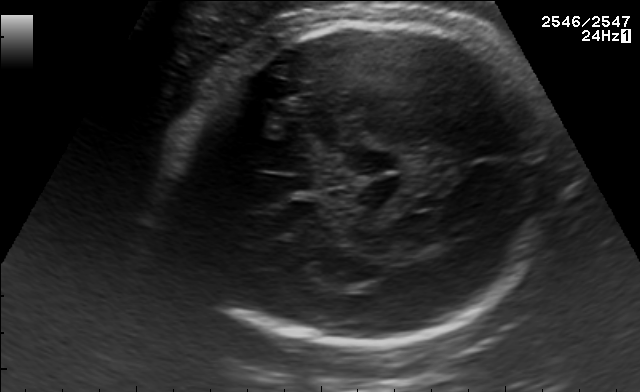
Fetal brain, trans-thalamic plane. Locate the fetal head.

Head: [178,14,554,346]